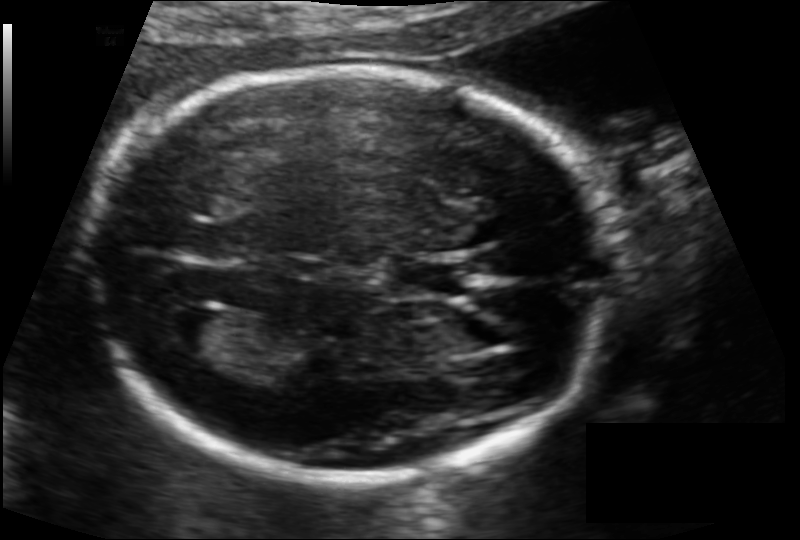
Fetal head ultrasound. Image width: 91.1 mm. Give [x1,y1,x2,y2] bounding boxes for each visible structure among: fetal head, CSP, LV.

Head: [98,66,610,479]
CSP: [388,257,469,297]
Lateral ventricle: [157,302,228,358]